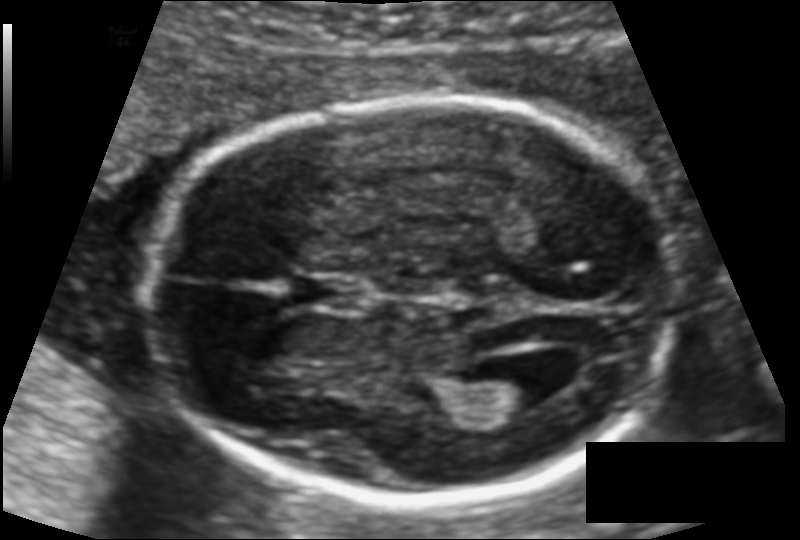
Estimate the fetal head circumference from this 2D ultrasound. Image width: 90.3 mm.

Head circumference: 172.1 mm.